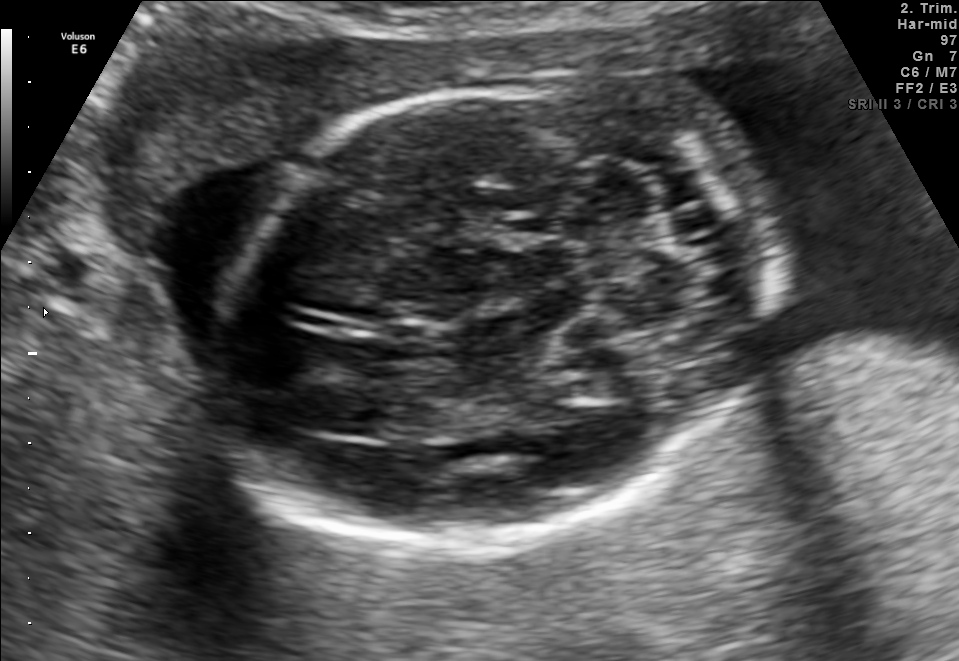
Fetal brain, trans-cerebellum plane. Locate the fetal head.

Head: [205,76,778,545]